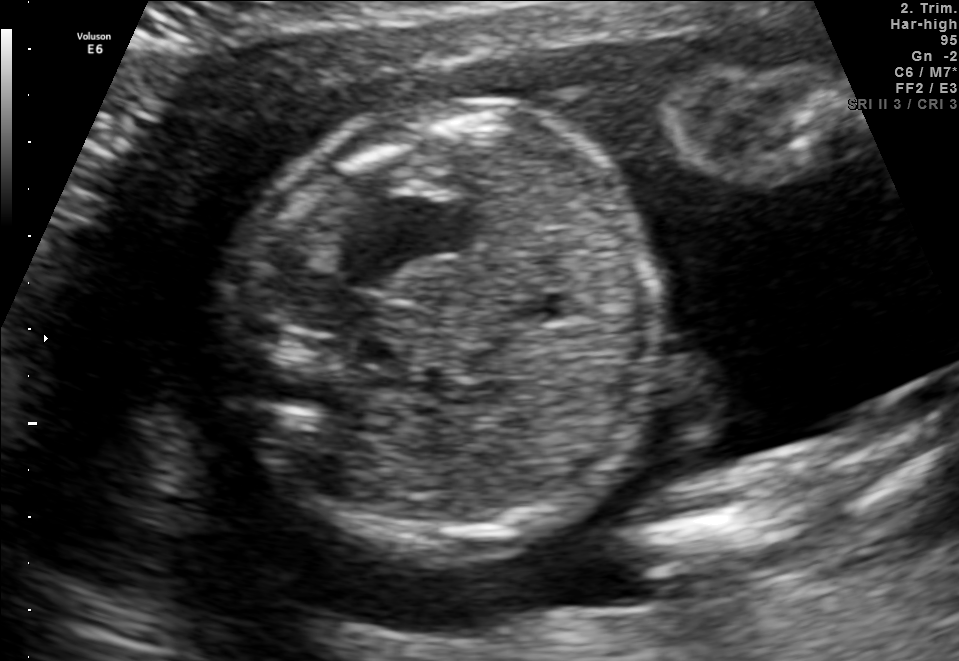
Classify this ultrasound image as one of these — fetal abdomen, fetal brain, fetal femur, fetal thorax, maternal cervix, or other. If it's fetal brain and one of the three standard brain planes (trans-thalamic, trans-cerebellum, trans-ventricular), name which.

Fetal abdomen